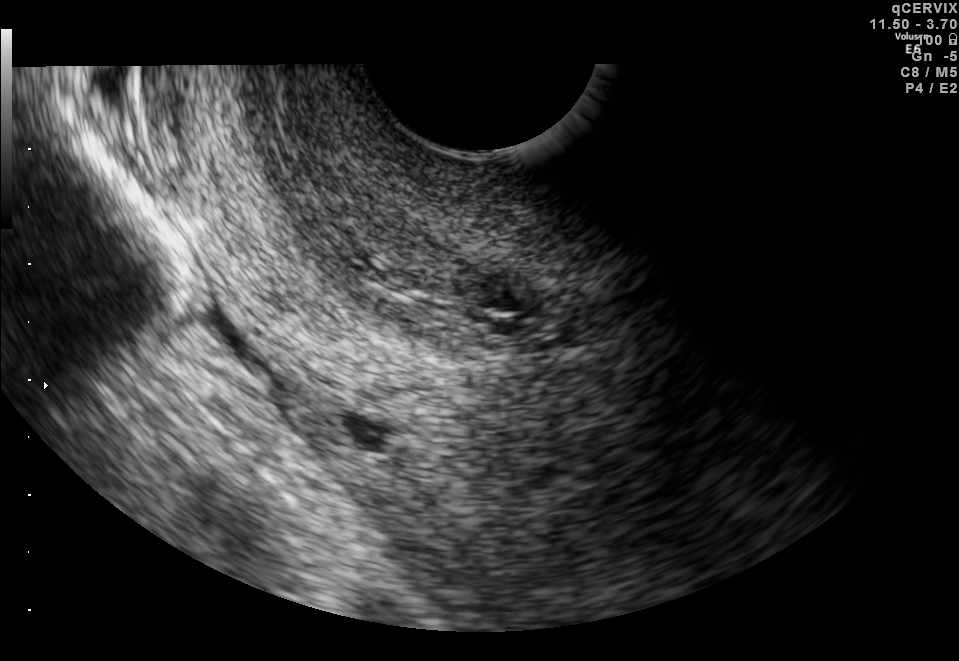
This is a 2D ultrasound frame. Does it show fetal abdomen, fetal brain, fetal femur, fetal thorax, maternal cervix, or other? If it's fetal brain and one of the three standard brain planes (trans-thalamic, trans-cerebellum, trans-ventricular), name which.

Maternal cervix